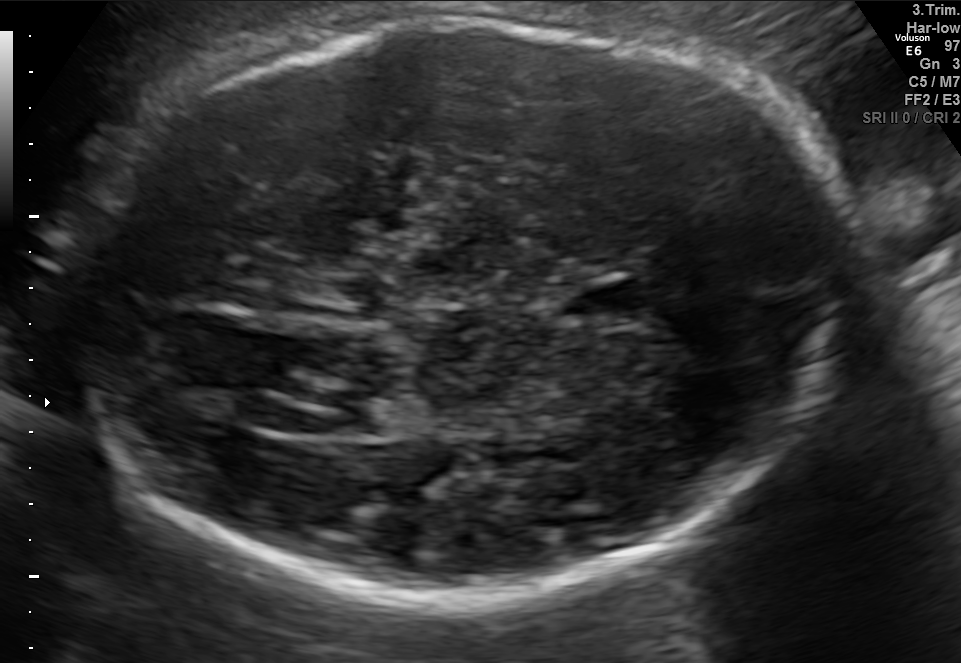
In this fetal brain, trans-ventricular plane, give bounding boxes for the head outline, cavum septum pellucidum (CSP), and lateral ventricle (LV), where visible.

Head: [54,11,867,618]